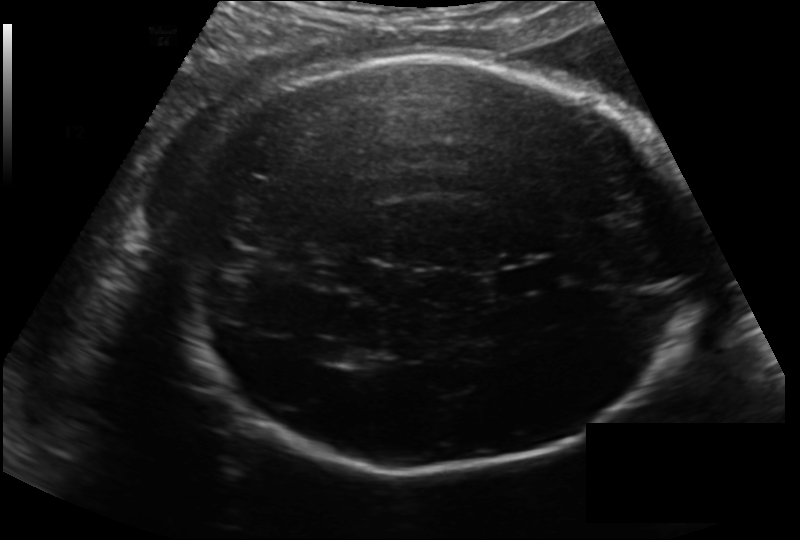
In this fetal head ultrasound, give the bounding box of the cavum septum pellucidum. Image width: 146.5 mm.

[490,254,570,302]